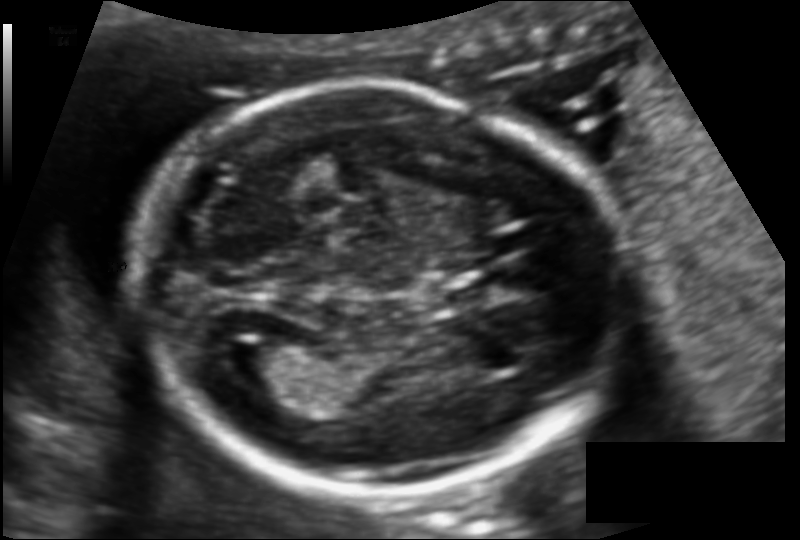
Fetal head ultrasound. Image width: 89.5 mm. Locate the fetal head and, if visible, the cavum septum pellucidum (CSP) and lateral ventricle (LV). Give bounding boxes as [x1,y1,x2,y2].

Head: [134,90,614,494]
Lateral ventricle: [205,330,290,396]